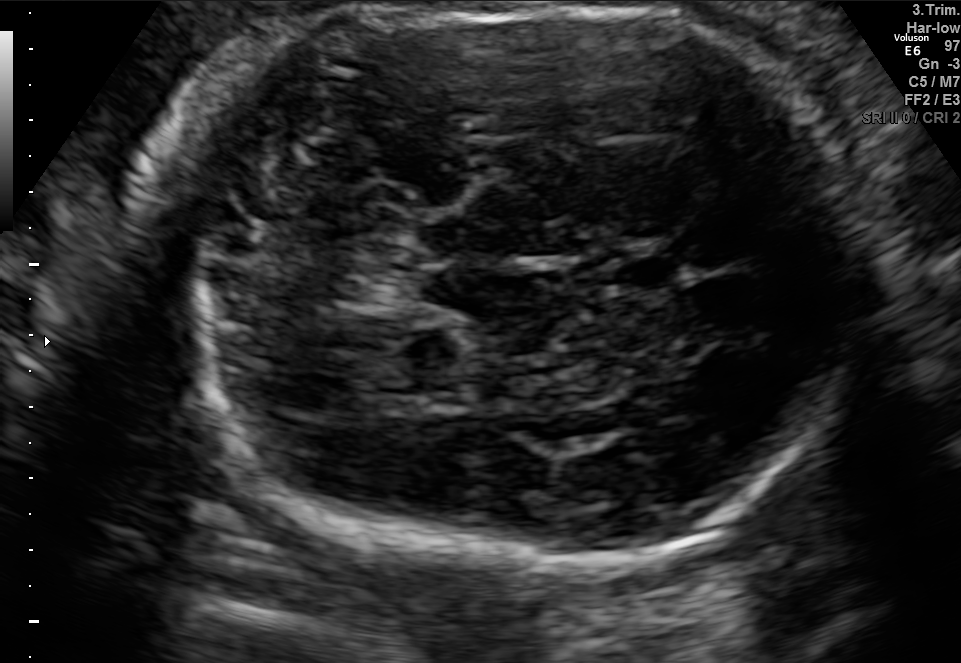
In this fetal brain, trans-cerebellum plane, give the bounding box of the fetal head.

[160,8,879,563]